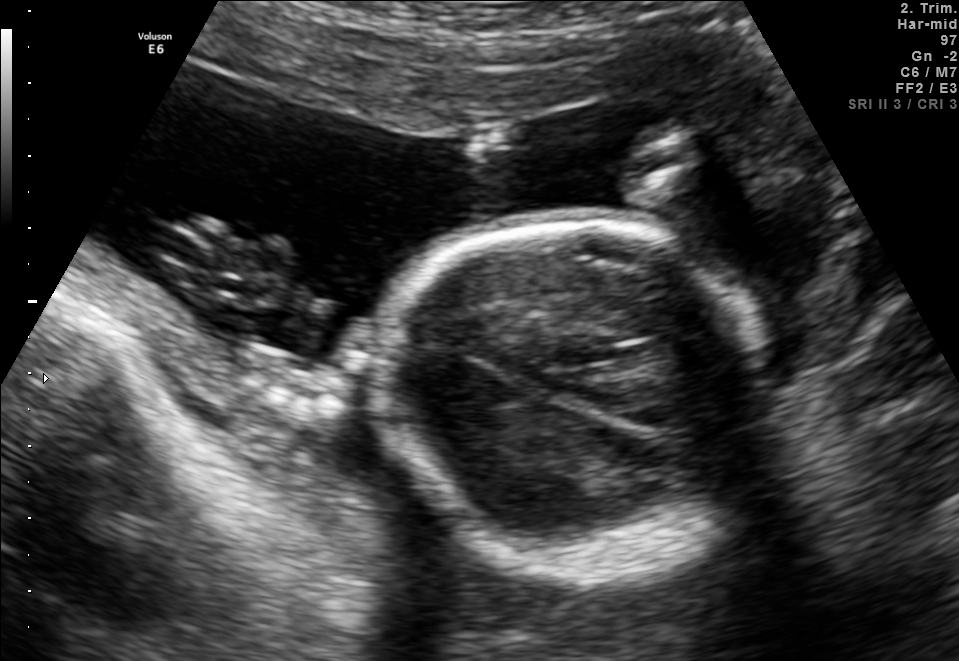
Fetal brain, trans-thalamic plane. Locate the fetal head and, if visible, the cavum septum pellucidum (CSP) and lateral ventricle (LV). Give bounding boxes as [x1,y1,x2,y2].

Head: [369,220,776,575]